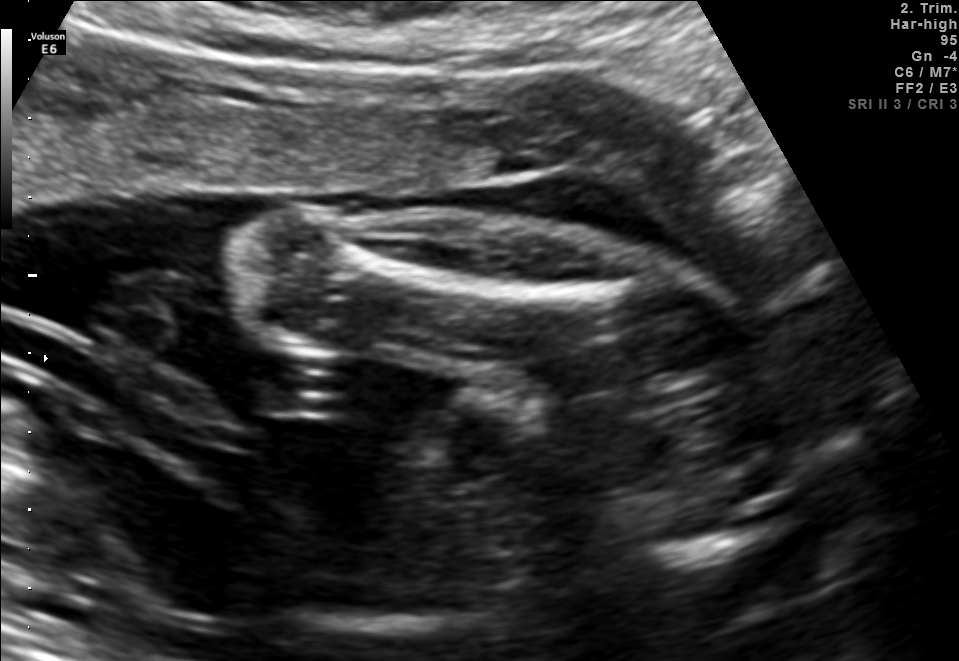
Classify this ultrasound image as one of these — fetal abdomen, fetal brain, fetal femur, fetal thorax, maternal cervix, or other. If it's fetal brain and one of the three standard brain planes (trans-thalamic, trans-cerebellum, trans-ventricular), name which.

Fetal femur